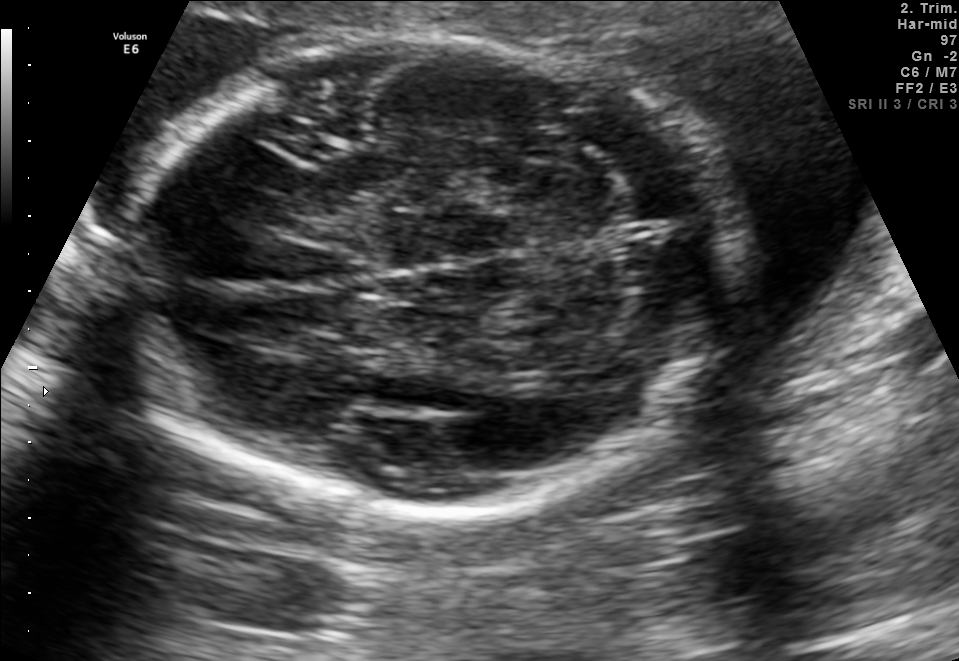
Fetal brain, trans-cerebellum plane. Locate the fetal head and, if visible, the cavum septum pellucidum (CSP) and lateral ventricle (LV). Give bounding boxes as [x1,y1,x2,y2].

Head: [121,37,742,512]